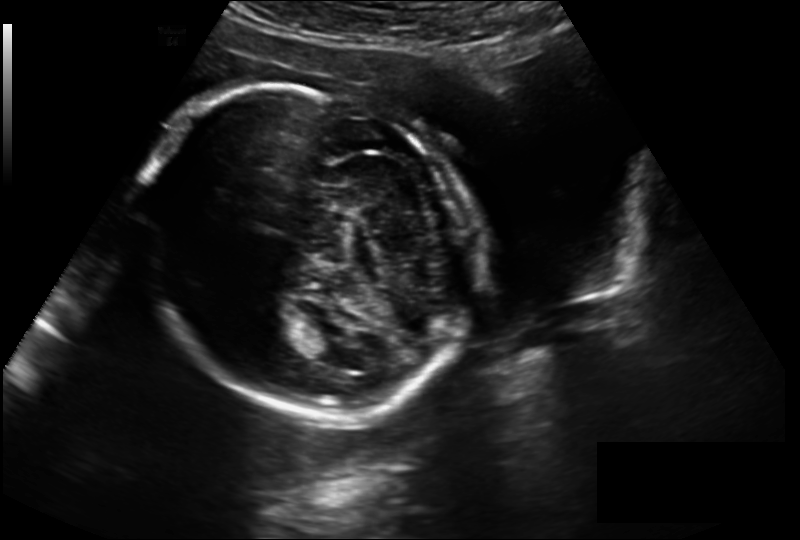
In this fetal head ultrasound, give bounding boxes for the head outline, cavum septum pellucidum (CSP), and lateral ventricle (LV), where visible. Image width: 168.8 mm.

Head: [141,85,465,422]